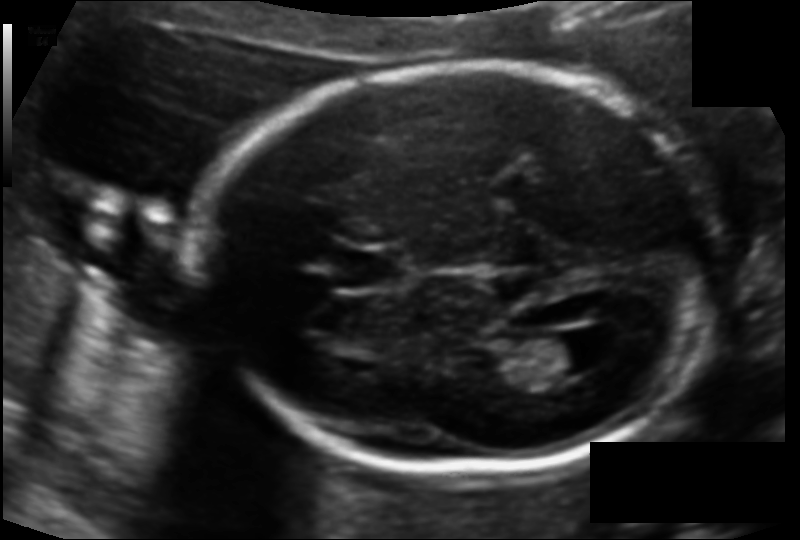
Fetal head ultrasound. Image width: 94.2 mm. Locate the fetal head and, if visible, the cavum septum pellucidum (CSP) and lateral ventricle (LV). Give bounding boxes as [x1,y1,x2,y2].

Head: [208,65,714,469]
CSP: [338,251,404,287]
Lateral ventricle: [524,325,609,384]